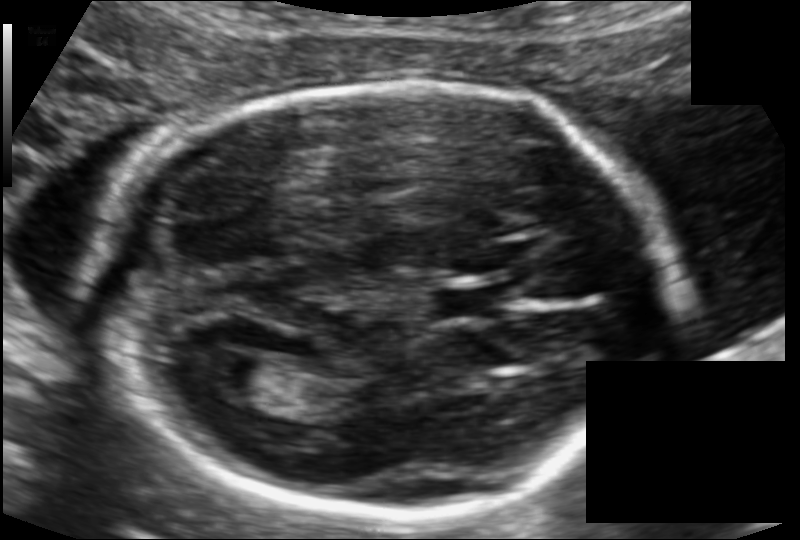
Fetal head ultrasound. Image width: 87.3 mm. Where is the cavum septum pellucidum?

CSP bounding box: [428,280,504,325]